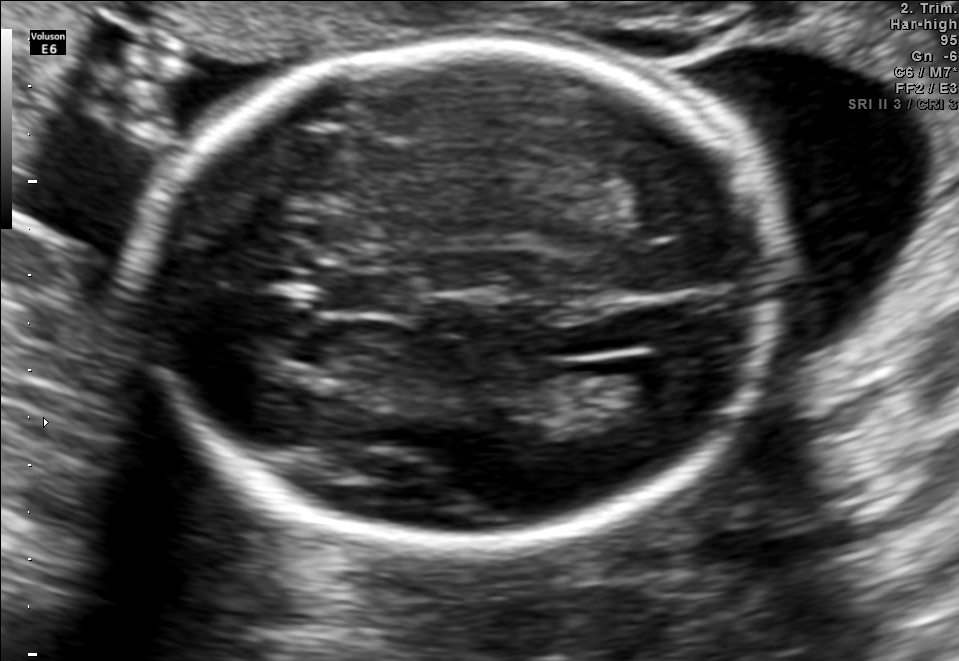
In this fetal brain, trans-ventricular plane, give the bounding box of the cavum septum pellucidum.

[322,269,414,317]